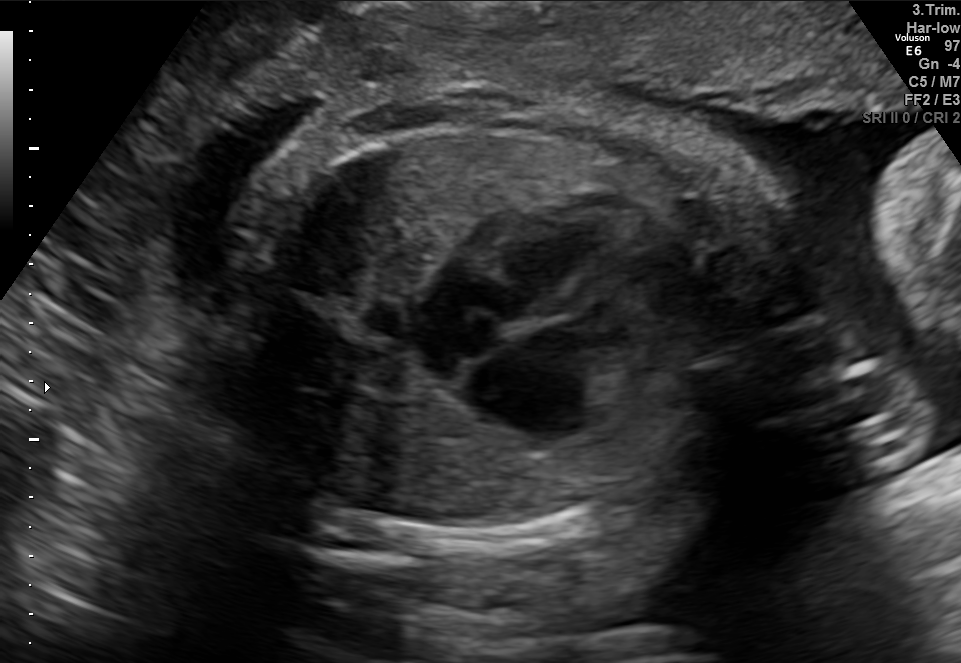
Classify this ultrasound image as one of these — fetal abdomen, fetal brain, fetal femur, fetal thorax, maternal cervix, or other. If it's fetal brain and one of the three standard brain planes (trans-thalamic, trans-cerebellum, trans-ventricular), name which.

Fetal thorax